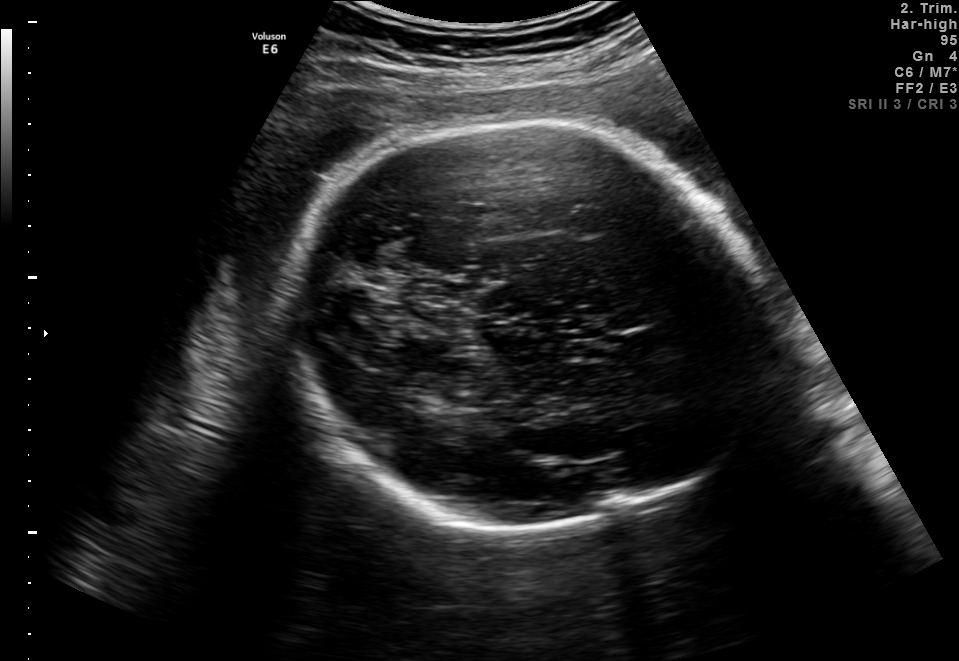
Fetal brain, trans-thalamic plane. Where is the fetal head?

Head bounding box: [292,116,763,533]